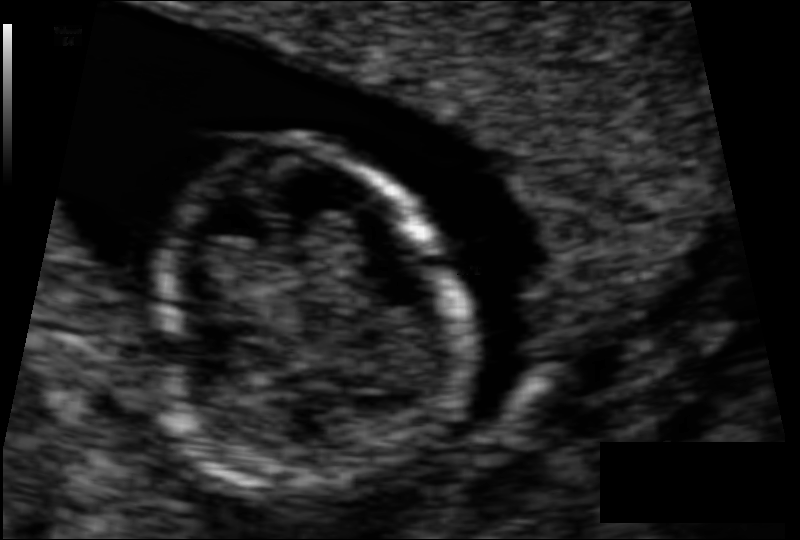
Estimate the fetal head circumference from this 2D ultrasound.

Head circumference: 66.3 mm (image width 49.5 mm).